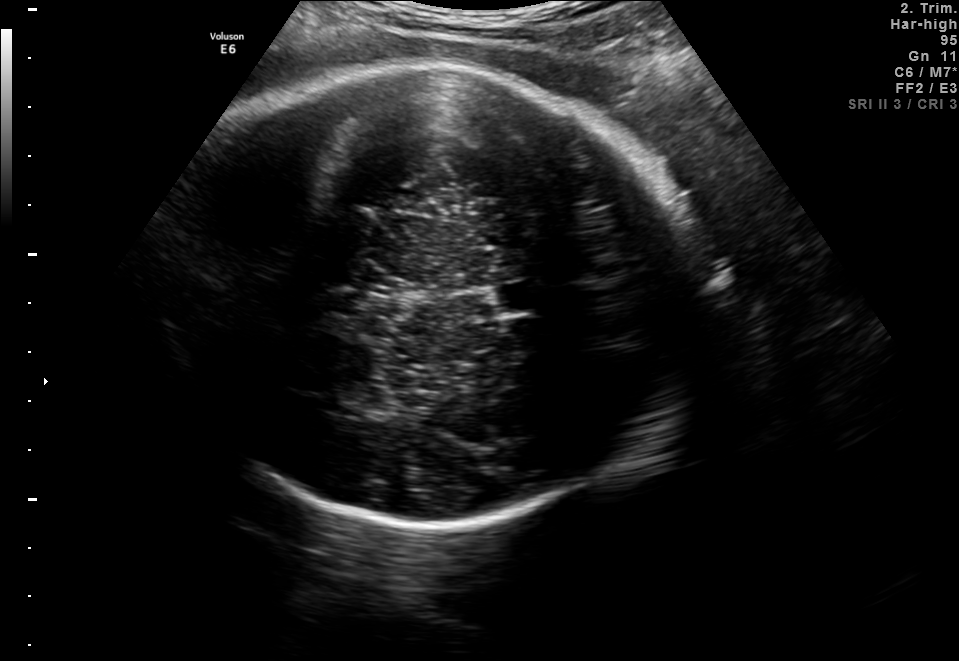
Fetal brain, trans-thalamic plane. Locate the fetal head.

Head: [155,66,702,527]